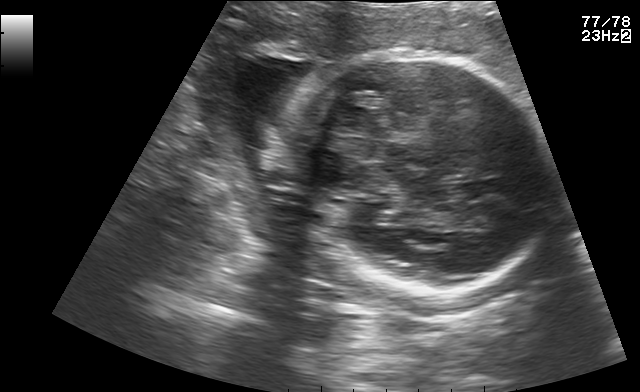
In this fetal brain, trans-thalamic plane, give bounding boxes for the head outline, cavum septum pellucidum (CSP), and lateral ventricle (LV), where visible.

Head: [290,46,550,293]